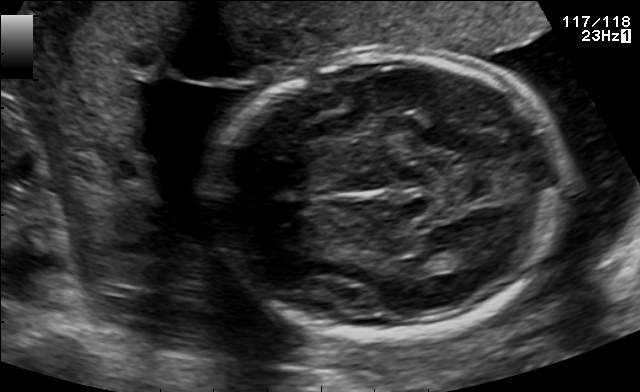
Fetal brain, trans-thalamic plane. Give [x1,y1,x2,y2] bounding boxes for each visible structure among: fetal head, CSP, LV.

Head: [208,55,570,334]
Lateral ventricle: [415,242,473,278]